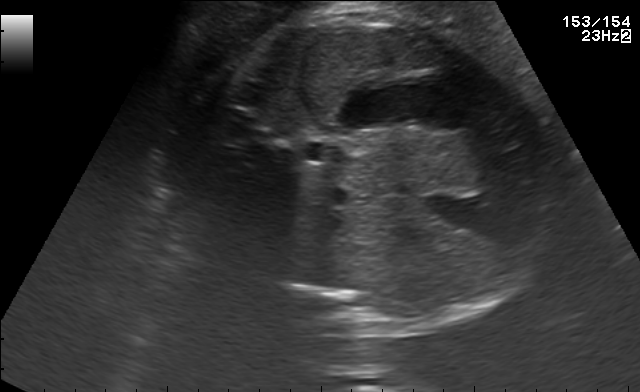
Classify this ultrasound image as one of these — fetal abdomen, fetal brain, fetal femur, fetal thorax, maternal cervix, or other. If it's fetal brain and one of the three standard brain planes (trans-thalamic, trans-cerebellum, trans-ventricular), name which.

Fetal abdomen